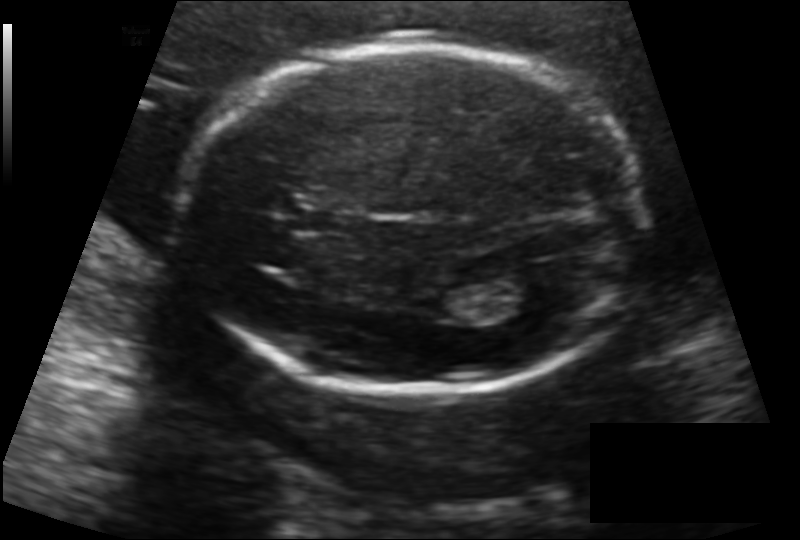
Measure the fetal head circumference shown in this ultrasound image. Image width: 113.3 mm.

Head circumference: 186.5 mm.